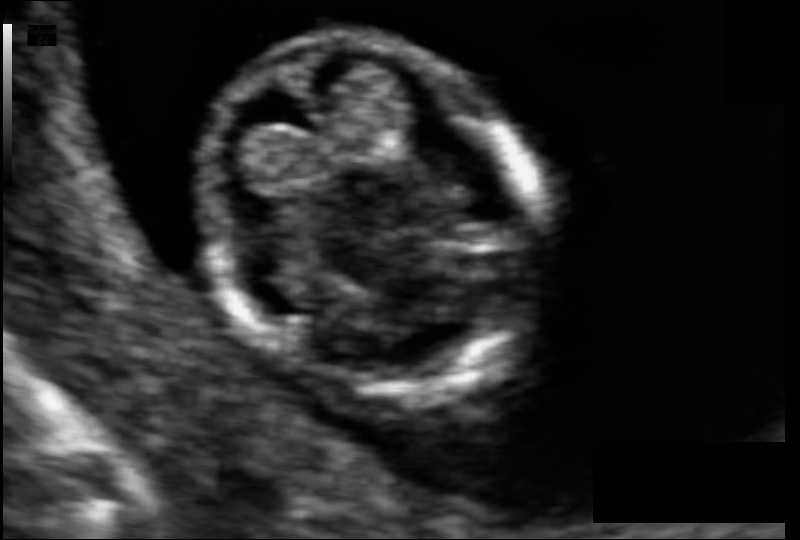
Measure the fetal head circumference shown in this ultrasound image. Image width: 50.8 mm.

Head circumference: 74.1 mm.